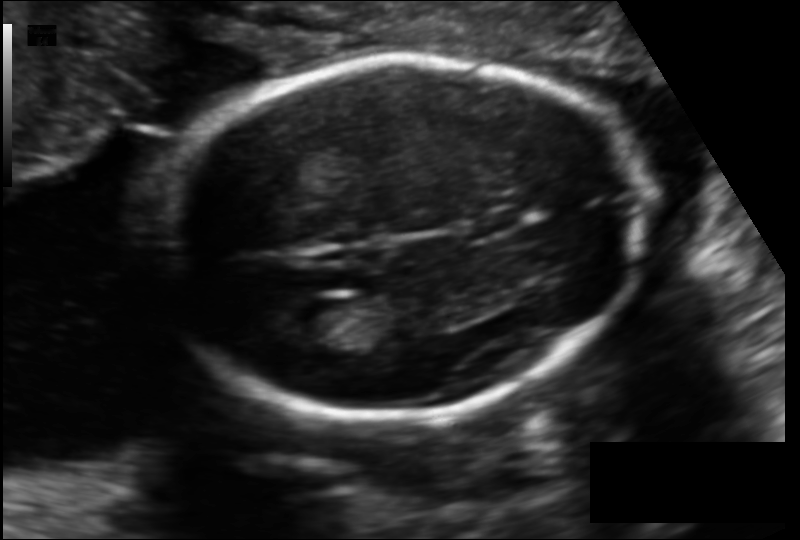
From this fetal ultrasound, estimate the head circumference (image width 102.8 mm).

Head circumference: 176.3 mm.